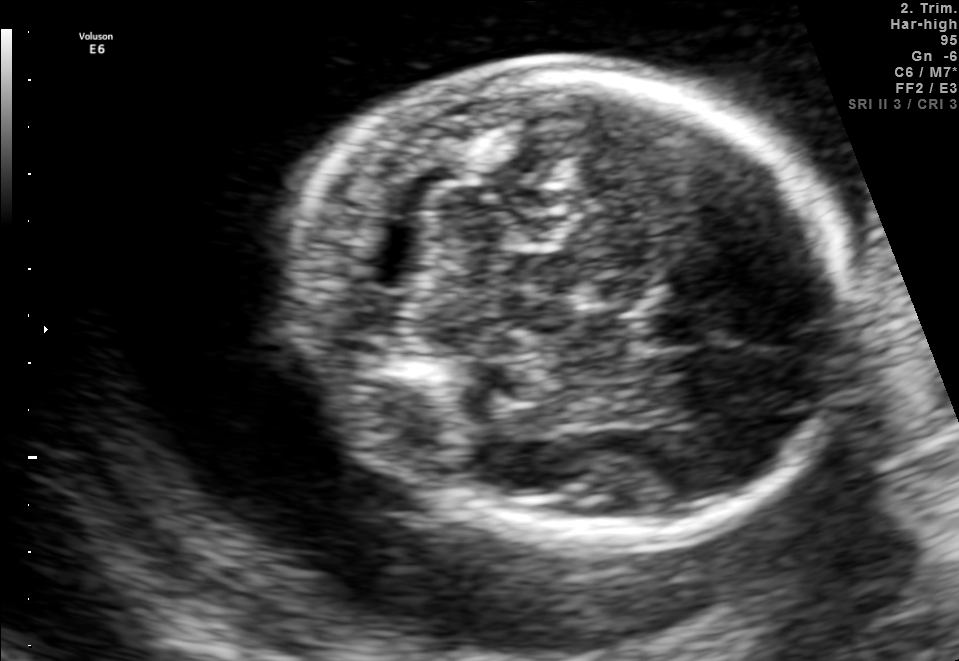
Fetal brain, trans-cerebellum plane. Give [x1,y1,x2,y2] bounding boxes for each visible structure among: fetal head, CSP, LV.

Head: [299,72,852,547]
CSP: [642,305,727,355]